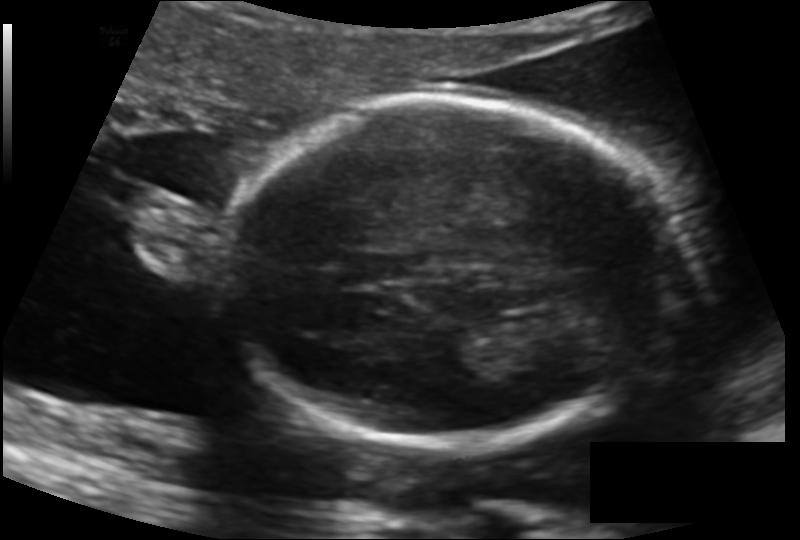
Measure the fetal head circumference shown in this ultrasound image. Image width: 111.0 mm.

Head circumference: 177.7 mm.